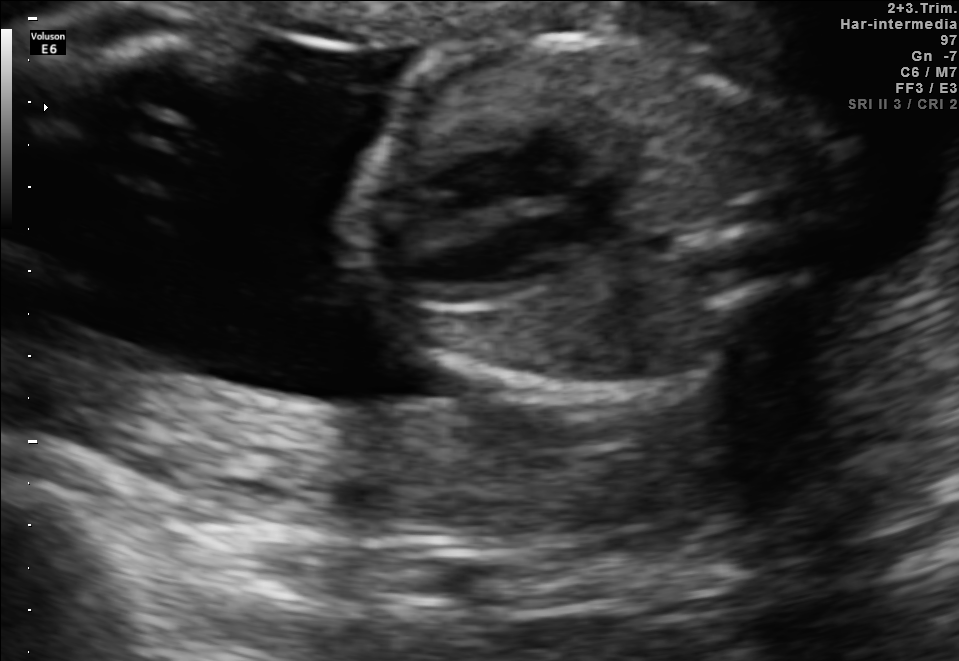
Identify the standard plane in this ultrasound image: fetal abdomen, fetal brain, fetal femur, fetal thorax, maternal cervix, or other. If it's fetal brain and one of the three standard brain planes (trans-thalamic, trans-cerebellum, trans-ventricular), name which.

Fetal thorax